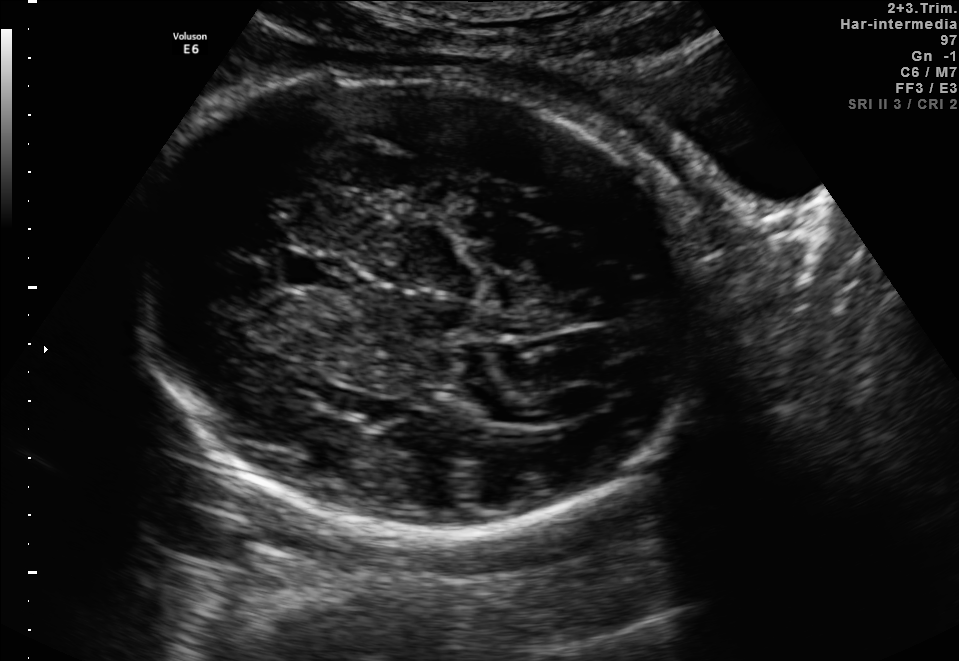
In this fetal brain, trans-thalamic plane, give bounding boxes for the head outline, cavum septum pellucidum (CSP), and lateral ventricle (LV), where visible.

Head: [122,60,701,535]
CSP: [280,253,345,289]
Lateral ventricle: [544,375,613,426]